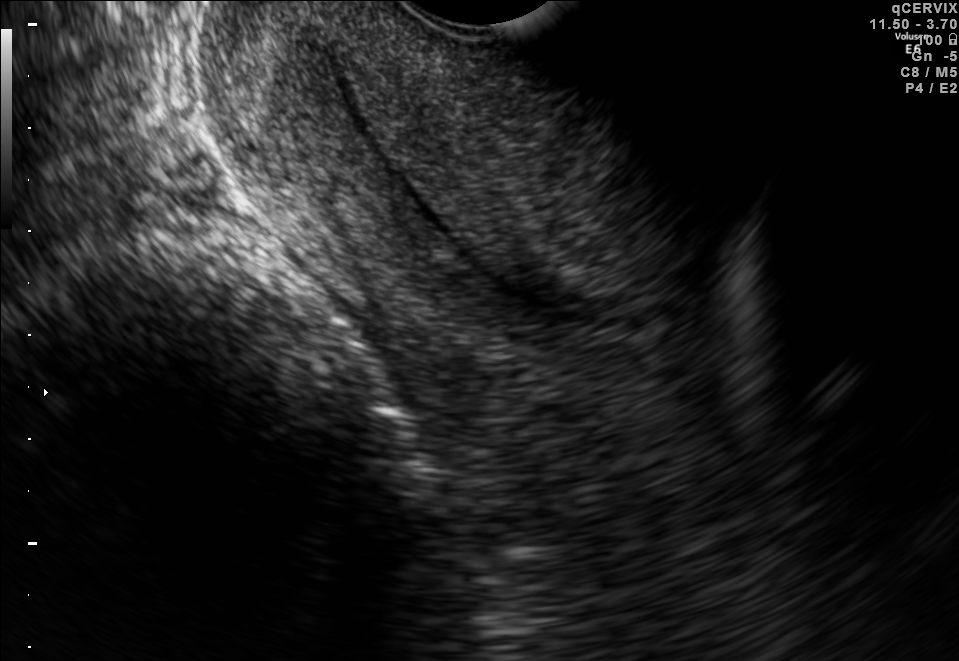
Which standard ultrasound plane is shown: fetal abdomen, fetal brain, fetal femur, fetal thorax, maternal cervix, or other? If it's fetal brain and one of the three standard brain planes (trans-thalamic, trans-cerebellum, trans-ventricular), name which.

Maternal cervix